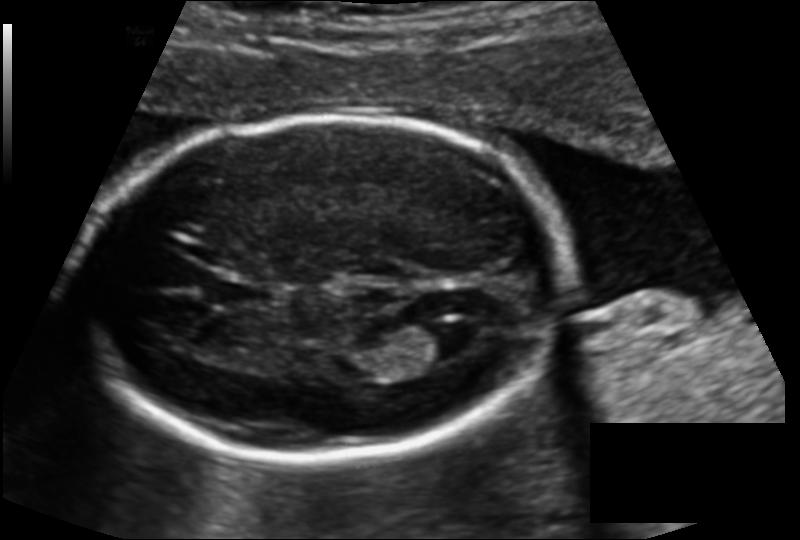
In this fetal head ultrasound, give the bounding box of the cavum septum pellucidum. Image width: 109.1 mm.

[207,274,272,312]